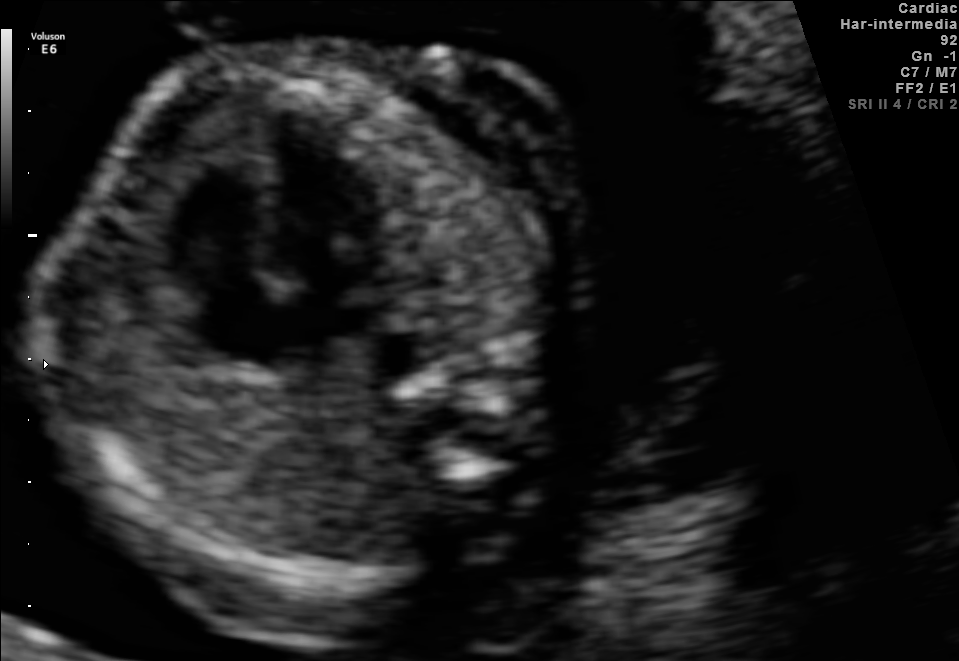
Which standard ultrasound plane is shown: fetal abdomen, fetal brain, fetal femur, fetal thorax, maternal cervix, or other? If it's fetal brain and one of the three standard brain planes (trans-thalamic, trans-cerebellum, trans-ventricular), name which.

Fetal thorax